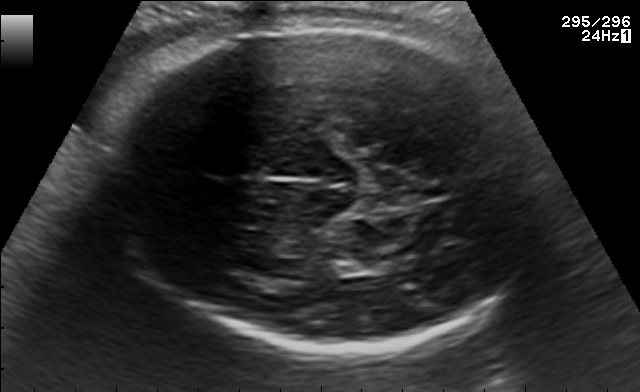
In this fetal brain, trans-thalamic plane, give the bounding box of the fetal head.

[111,23,542,355]